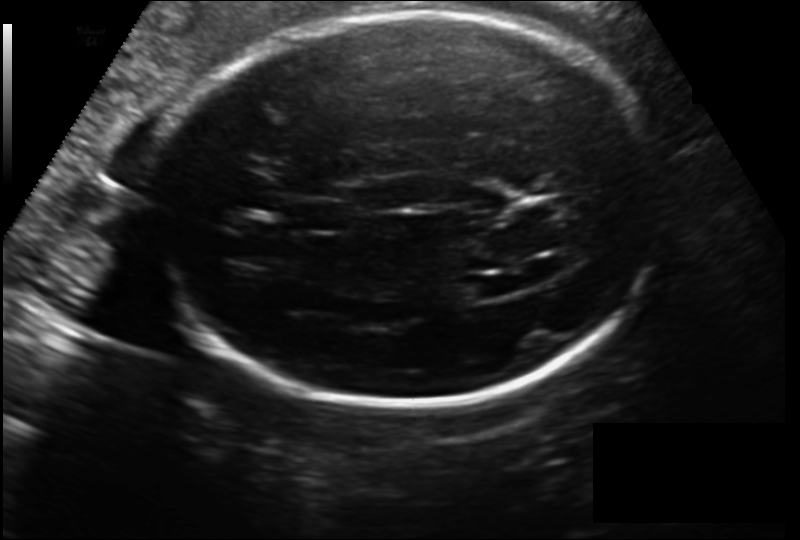
Estimate the fetal head circumference from this 2D ultrasound. Image width: 149.1 mm.

Head circumference: 270.8 mm.